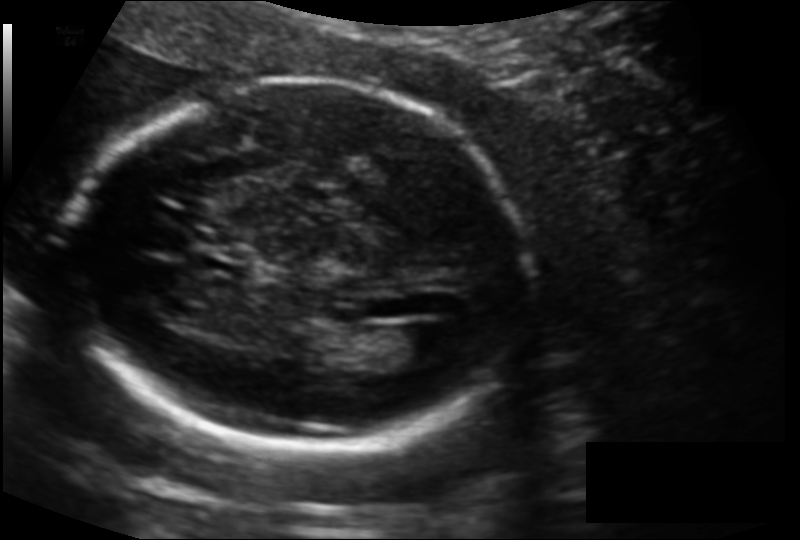
Measure the fetal head circumference shown in this ultrasound image. Image width: 101.6 mm.

Head circumference: 168.7 mm.